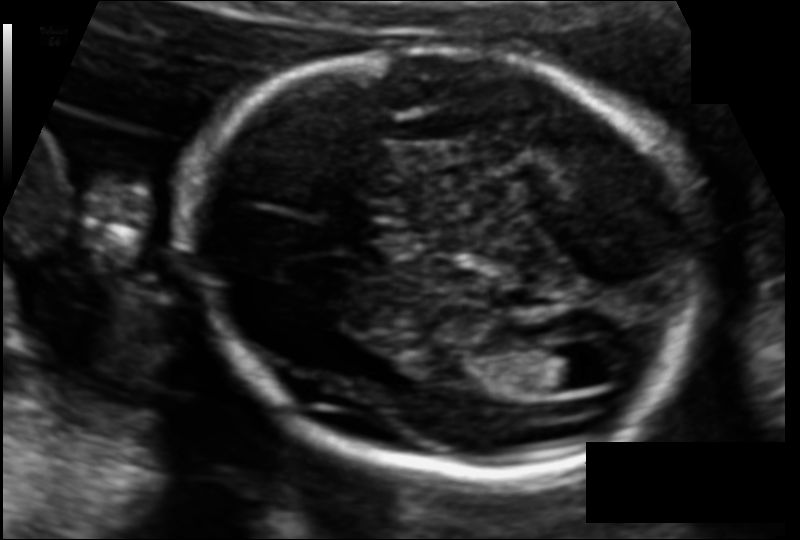
In this fetal head ultrasound, give the bounding box of the fetal head. Image width: 87.7 mm.

[191,46,707,478]